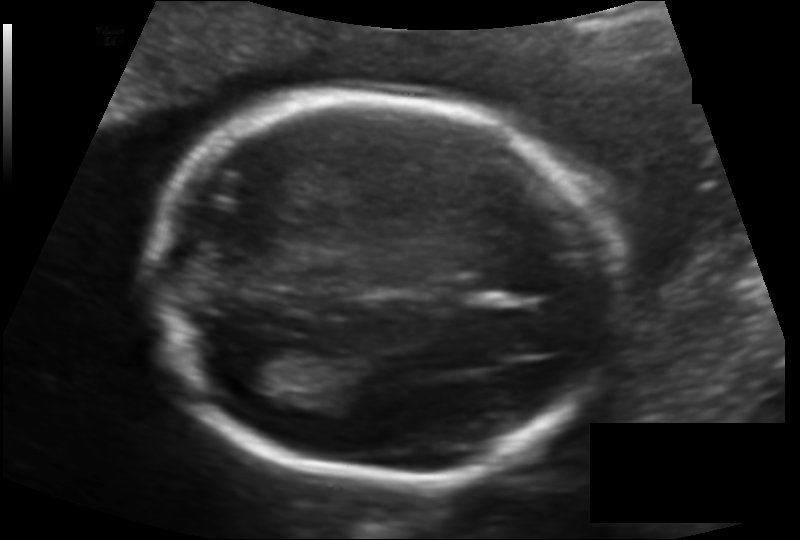
Estimate the fetal head circumference from this 2D ultrasound. Image width: 102.7 mm.

Head circumference: 174.3 mm.